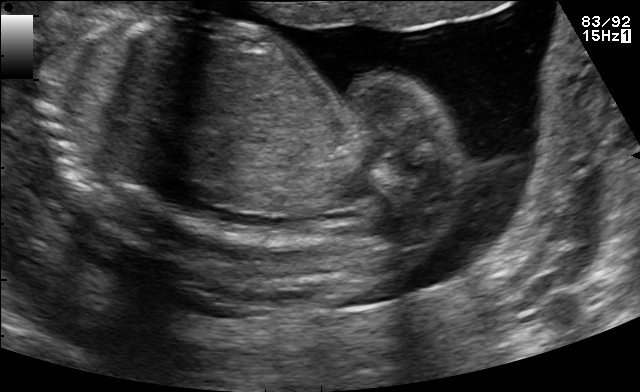
This is a 2D ultrasound frame. Does it show fetal abdomen, fetal brain, fetal femur, fetal thorax, maternal cervix, or other? If it's fetal brain and one of the three standard brain planes (trans-thalamic, trans-cerebellum, trans-ventricular), name which.

Other